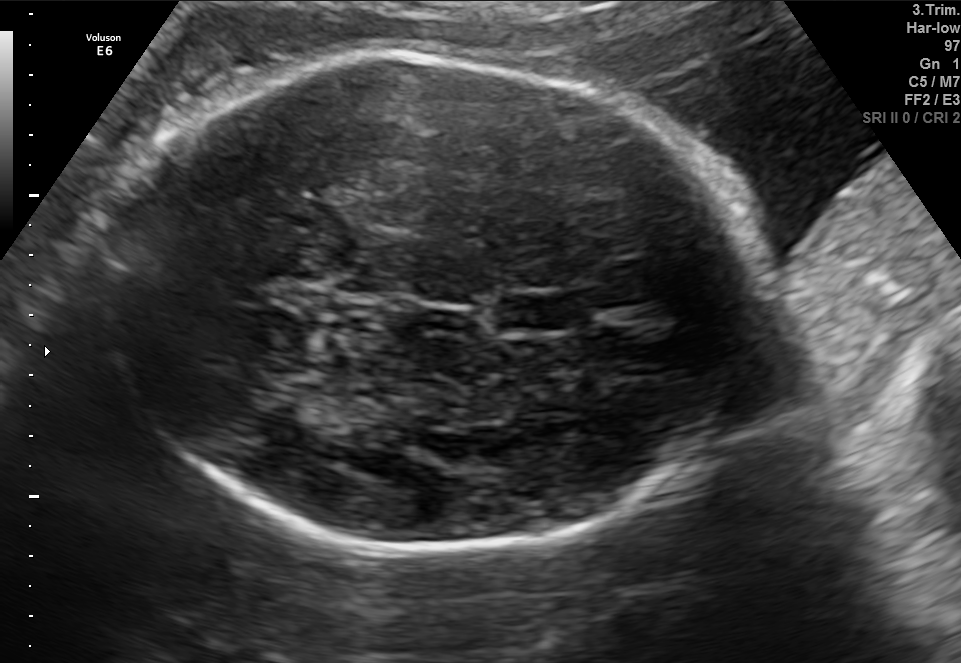
Fetal brain, trans-thalamic plane. Where is the cavum septum pellucidum?

CSP bounding box: [496,294,562,331]